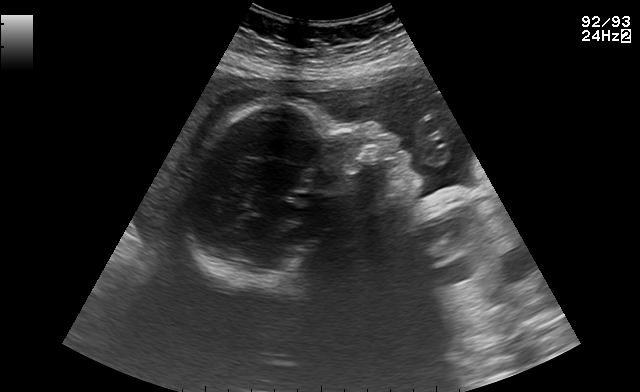
This is a 2D ultrasound frame. Does it show fetal abdomen, fetal brain, fetal femur, fetal thorax, maternal cervix, or other? If it's fetal brain and one of the three standard brain planes (trans-thalamic, trans-cerebellum, trans-ventricular), name which.

Other